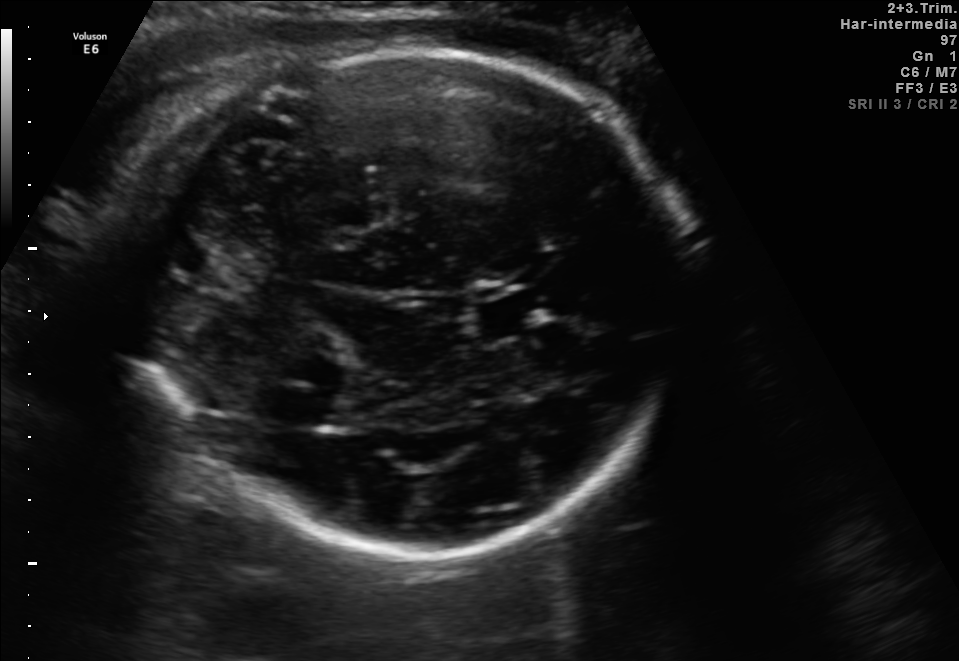
In this fetal brain, trans-thalamic plane, give the bounding box of the fetal head.

[139,46,678,563]